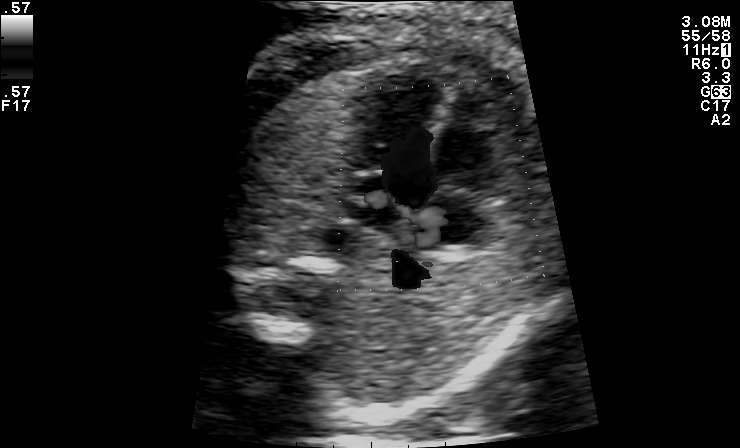
This is a 2D ultrasound frame. Does it show fetal abdomen, fetal brain, fetal femur, fetal thorax, maternal cervix, or other? If it's fetal brain and one of the three standard brain planes (trans-thalamic, trans-cerebellum, trans-ventricular), name which.

Other